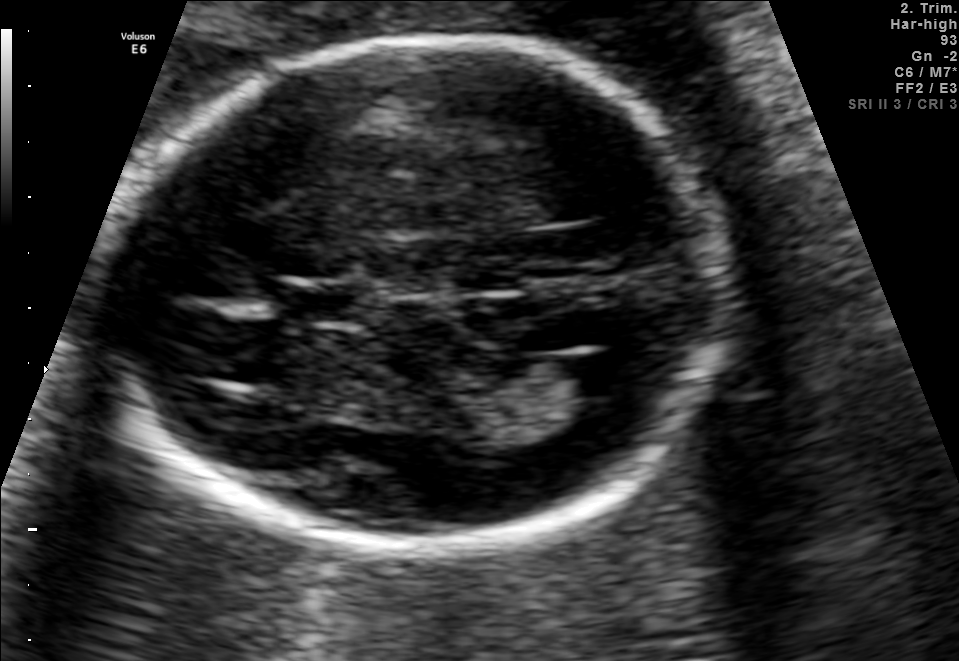
Fetal brain, trans-ventricular plane. Where is the lateral ventricle?

Lateral ventricle bounding box: [539,347,634,404]